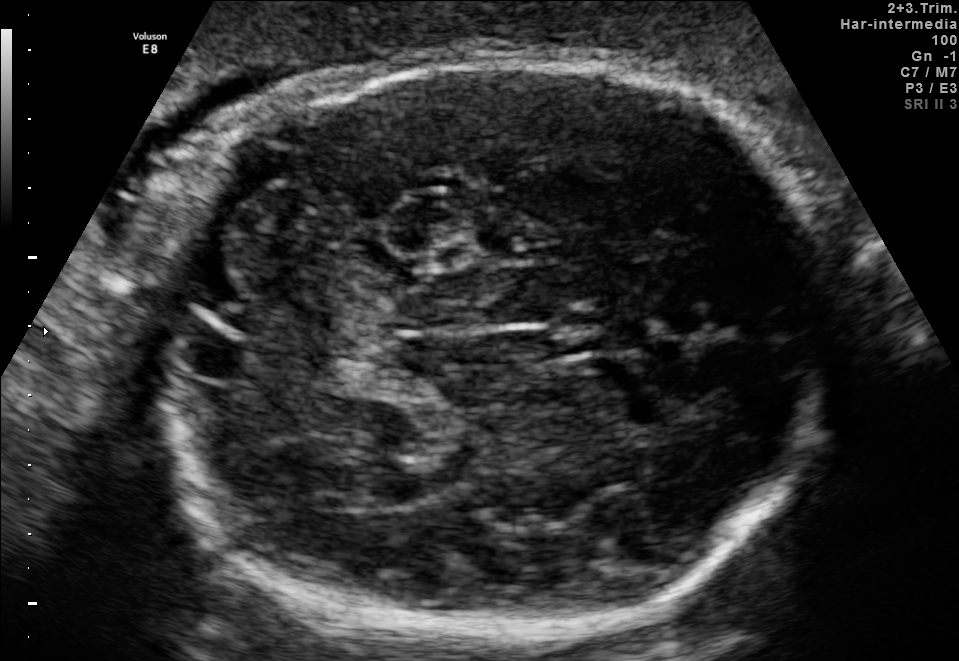
Fetal brain, trans-cerebellum plane. Give [x1,y1,x2,y2] bounding boxes for each visible structure among: fetal head, CSP, LV.

Head: [155,57,834,638]
CSP: [572,304,651,356]